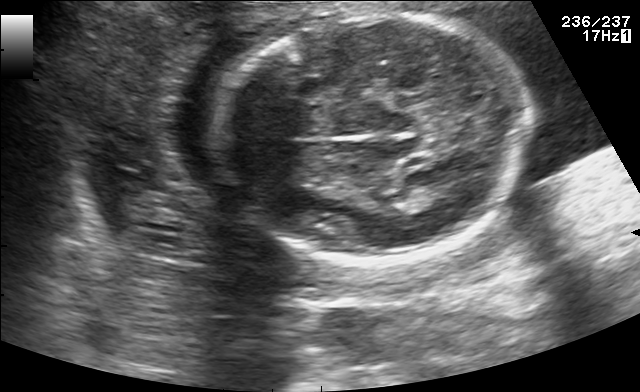
Fetal brain, trans-thalamic plane. Locate the lateral ventricle.

Lateral ventricle: [404,171,463,214]